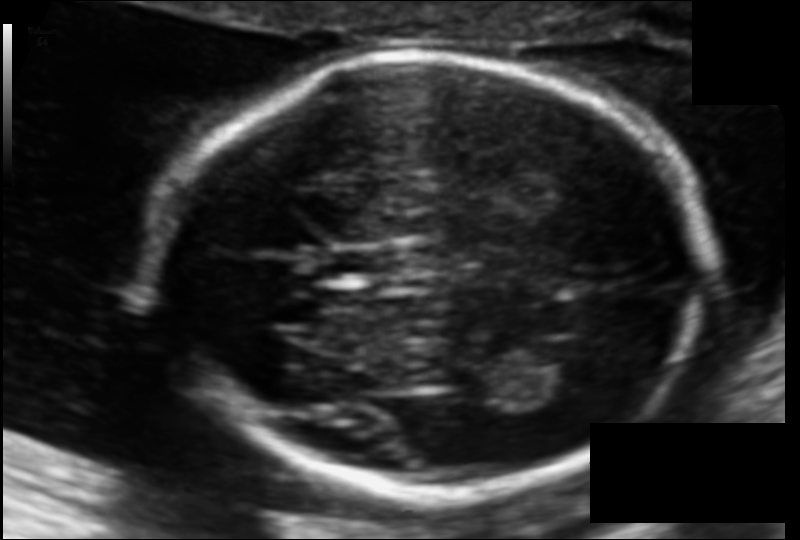
Fetal head ultrasound. Image width: 86.8 mm. Locate the cavum septum pellucidum.

CSP: [329,249,393,278]